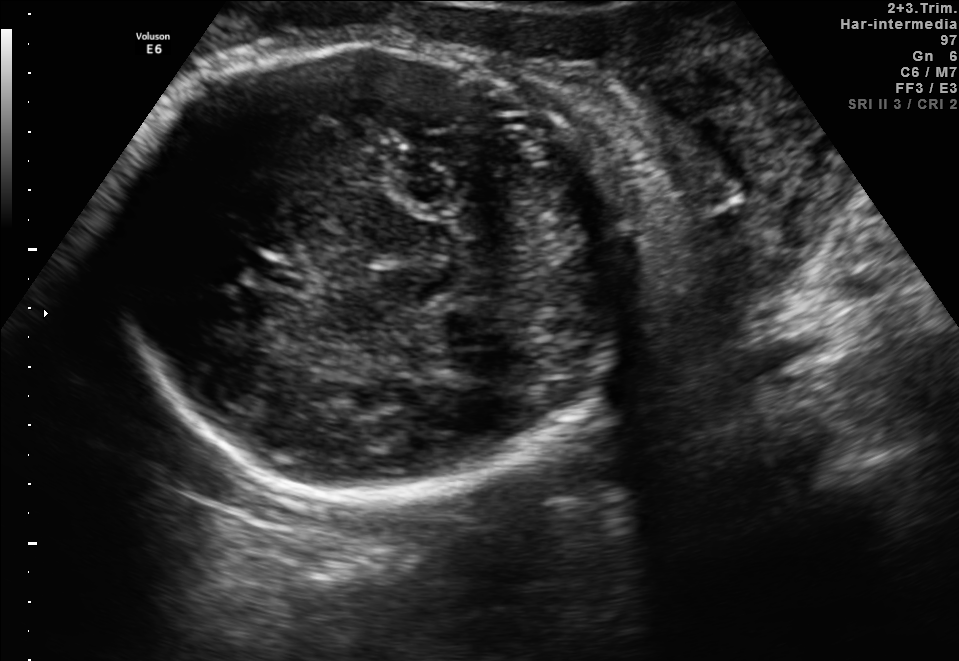
In this fetal brain, trans-thalamic plane, give the bounding box of the lateral ventricle.

[455,349,516,381]